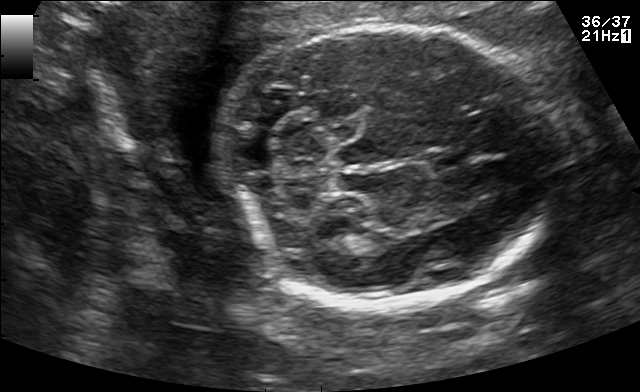
Classify this ultrasound image as one of these — fetal abdomen, fetal brain, fetal femur, fetal thorax, maternal cervix, or other. If it's fetal brain and one of the three standard brain planes (trans-thalamic, trans-cerebellum, trans-ventricular), name which.

Fetal brain (trans-cerebellum plane)